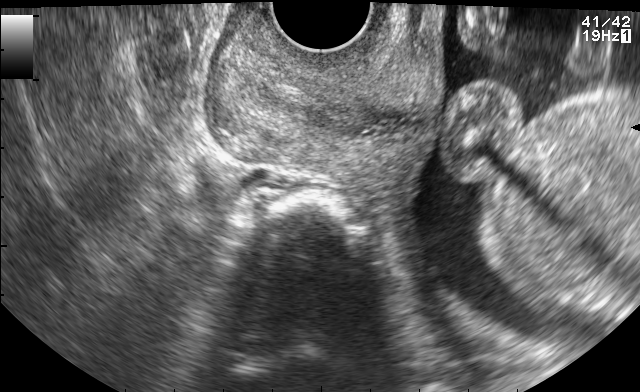
Classify this ultrasound image as one of these — fetal abdomen, fetal brain, fetal femur, fetal thorax, maternal cervix, or other. If it's fetal brain and one of the three standard brain planes (trans-thalamic, trans-cerebellum, trans-ventricular), name which.

Maternal cervix